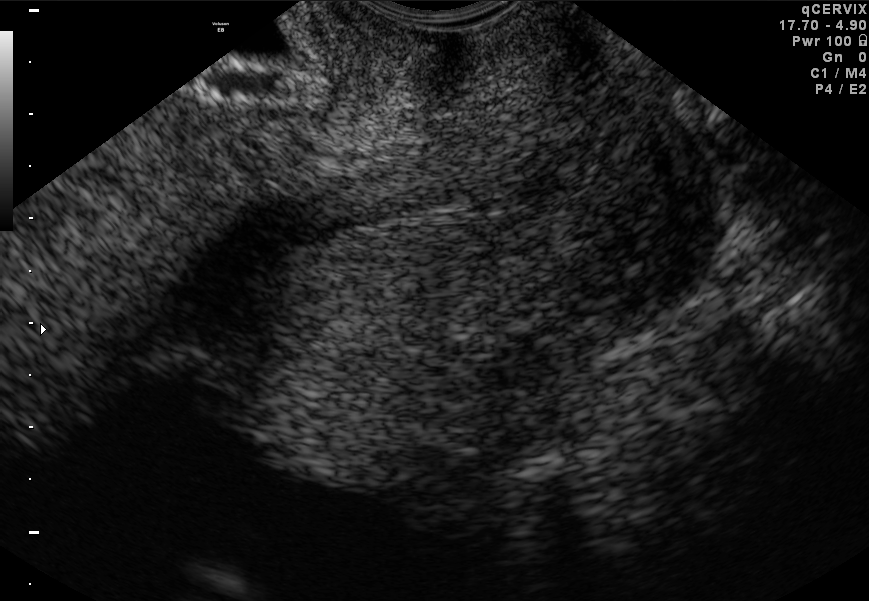
Which standard ultrasound plane is shown: fetal abdomen, fetal brain, fetal femur, fetal thorax, maternal cervix, or other? If it's fetal brain and one of the three standard brain planes (trans-thalamic, trans-cerebellum, trans-ventricular), name which.

Maternal cervix